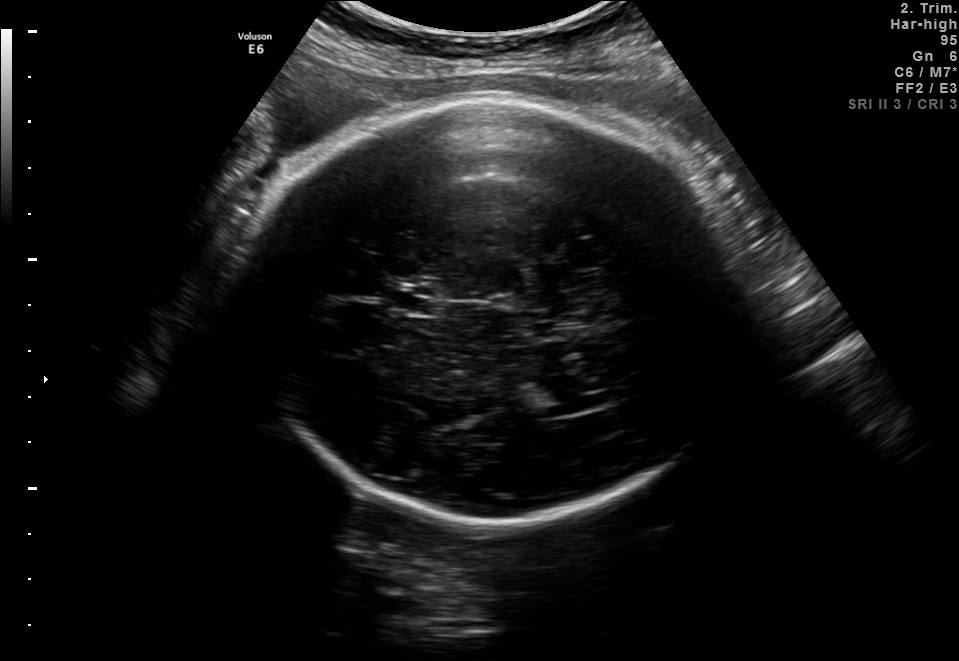
In this fetal brain, trans-ventricular plane, give bounding boxes for the head outline, cavum septum pellucidum (CSP), and lateral ventricle (LV), where visible.

Head: [234,91,751,526]
CSP: [381,287,442,314]
Lateral ventricle: [527,373,595,419]